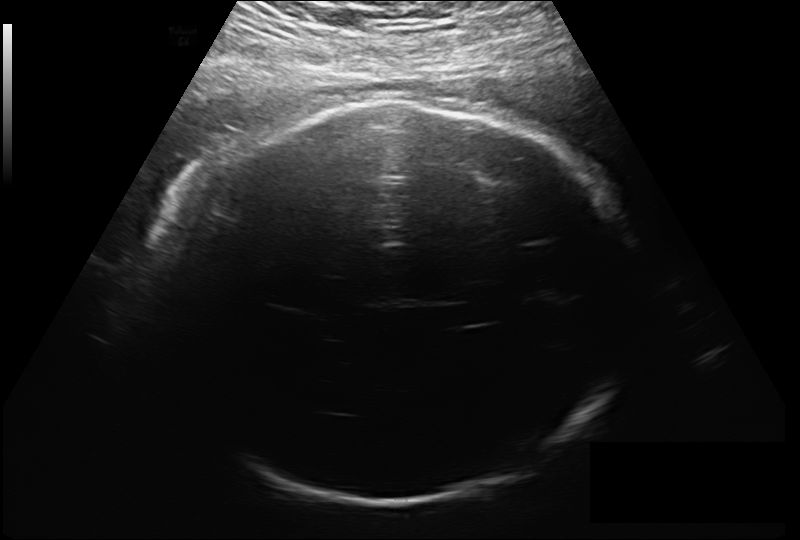
Measure the fetal head circumference shown in this ultrasound image. Image width: 170.5 mm.

Head circumference: 306.0 mm.